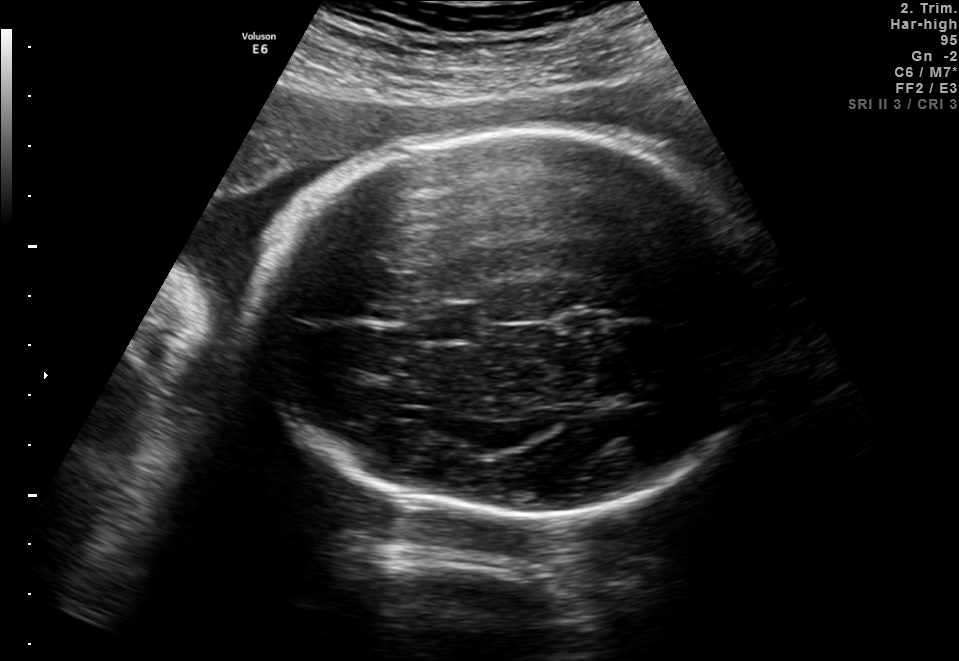
In this fetal brain, trans-thalamic plane, give bounding boxes for the head outline, cavum septum pellucidum (CSP), and lateral ventricle (LV), where visible.

Head: [252,128,775,517]
CSP: [419,304,479,339]